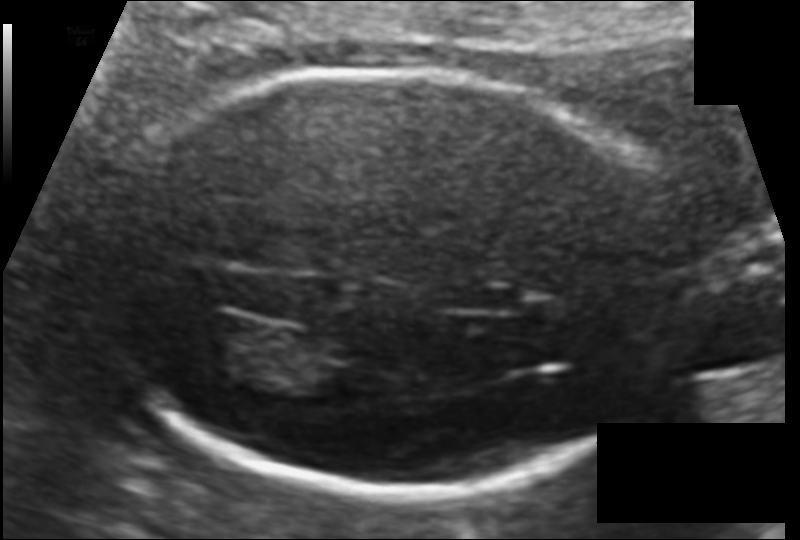
Estimate the fetal head circumference from this 2D ultrasound. Image width: 82.9 mm.

Head circumference: 169.9 mm.